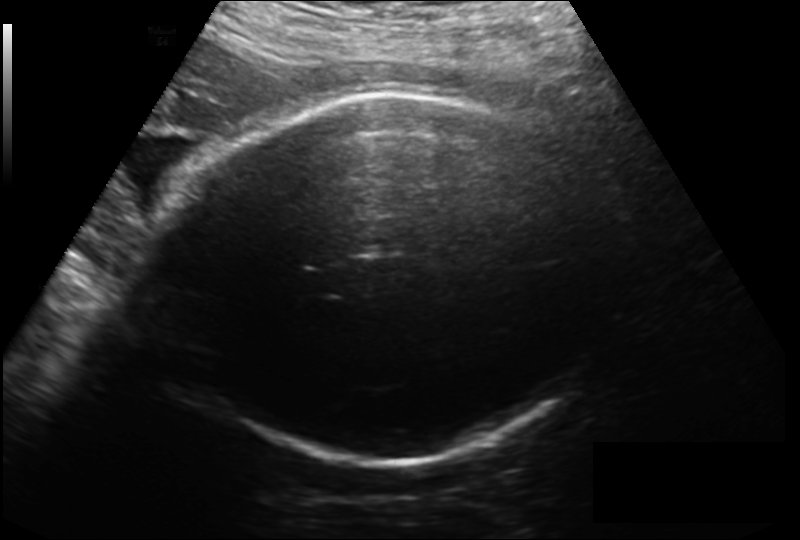
What is the fetal head circumference? Image width is 171.5 mm.

286.4 mm